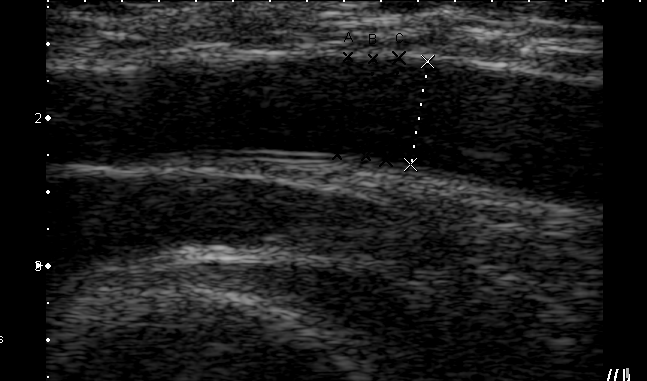
Which standard ultrasound plane is shown: fetal abdomen, fetal brain, fetal femur, fetal thorax, maternal cervix, or other? If it's fetal brain and one of the three standard brain planes (trans-thalamic, trans-cerebellum, trans-ventricular), name which.

Other